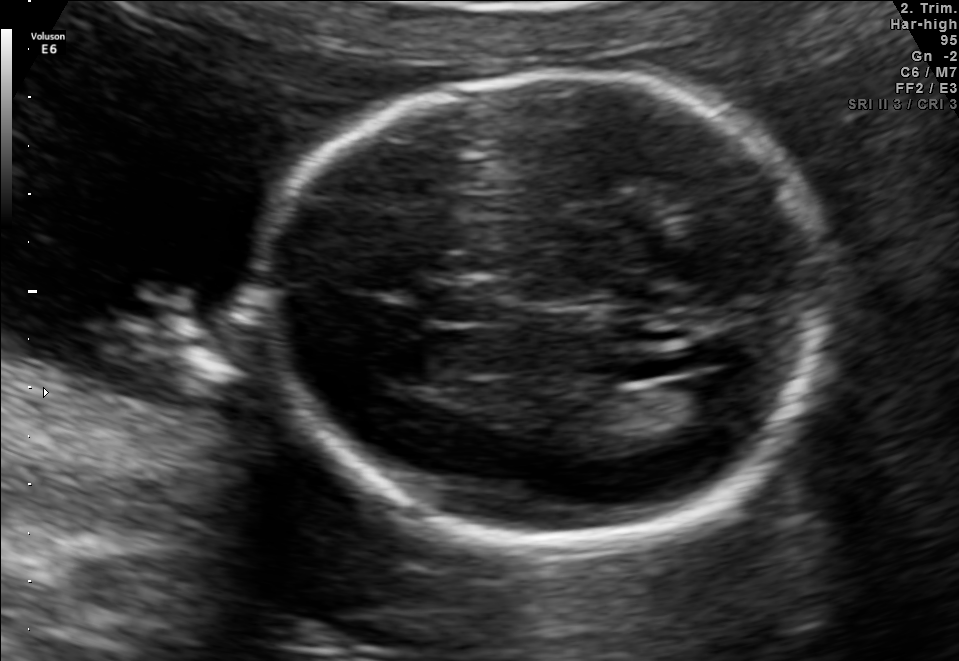
Fetal brain, trans-ventricular plane. Locate the cavum septum pellucidum.

CSP: [427,290,497,323]